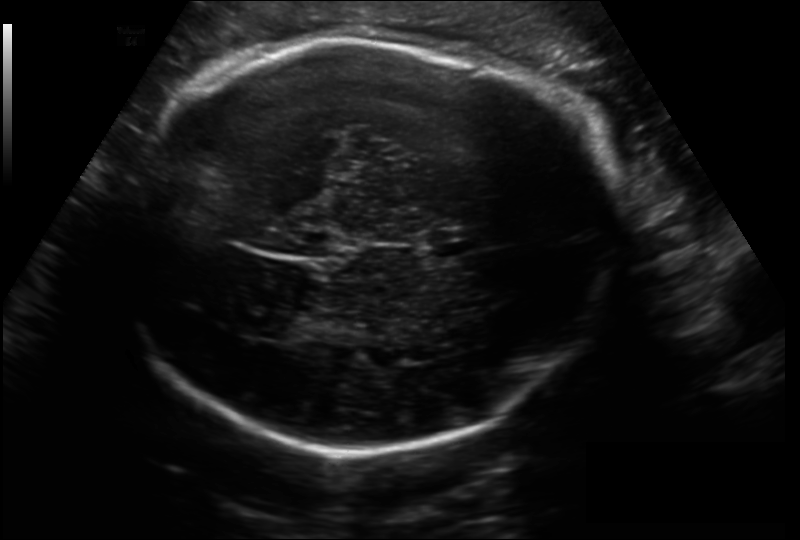
In this fetal head ultrasound, give the bounding box of the cavum septum pellucidum. Image width: 164.9 mm.

[427,225,480,259]